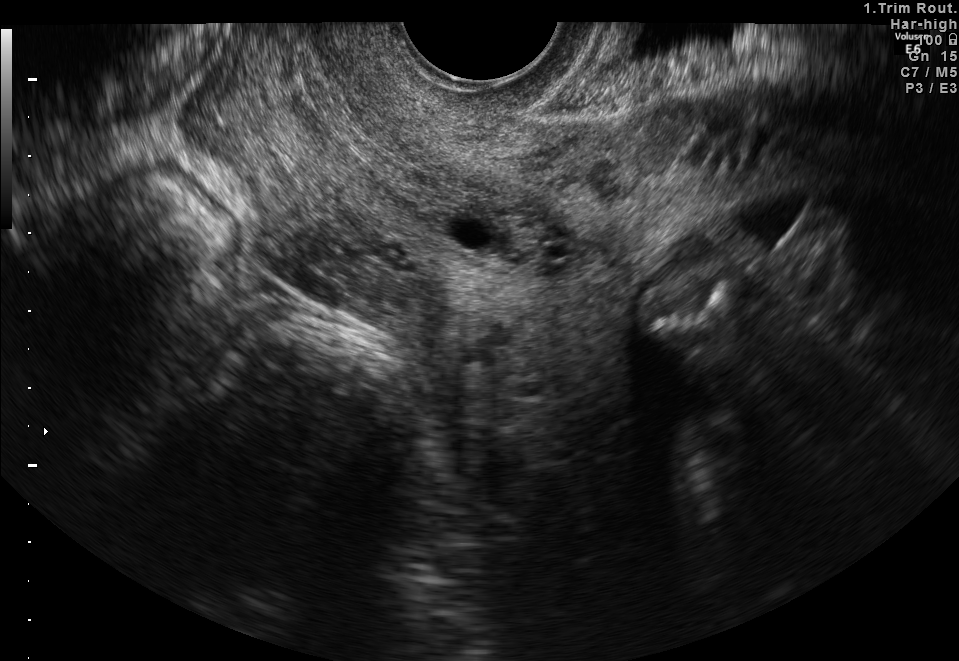
This is a 2D ultrasound frame. Does it show fetal abdomen, fetal brain, fetal femur, fetal thorax, maternal cervix, or other? If it's fetal brain and one of the three standard brain planes (trans-thalamic, trans-cerebellum, trans-ventricular), name which.

Maternal cervix